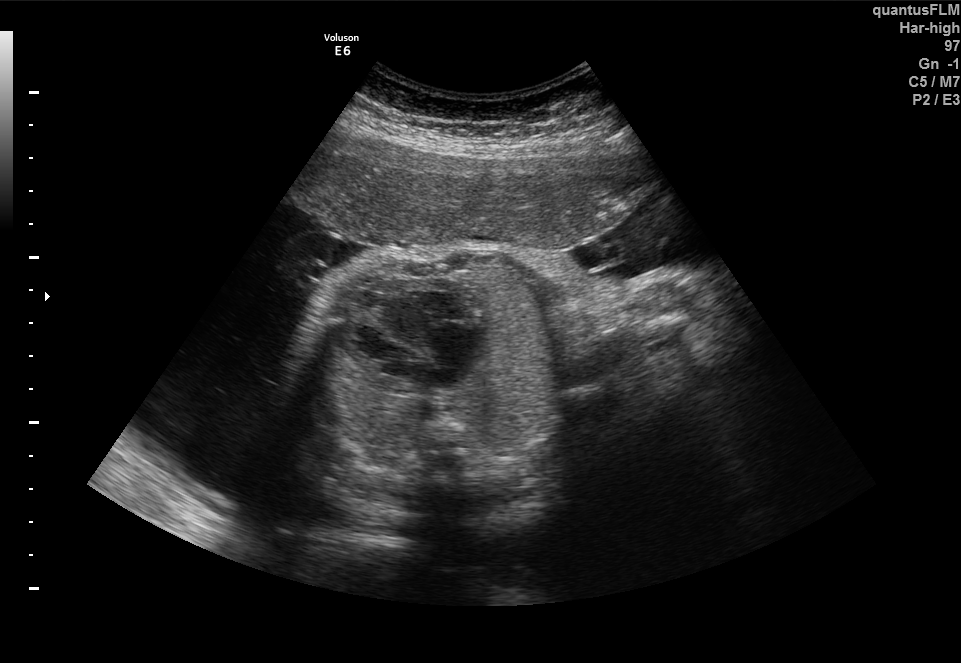
Which standard ultrasound plane is shown: fetal abdomen, fetal brain, fetal femur, fetal thorax, maternal cervix, or other? If it's fetal brain and one of the three standard brain planes (trans-thalamic, trans-cerebellum, trans-ventricular), name which.

Fetal thorax